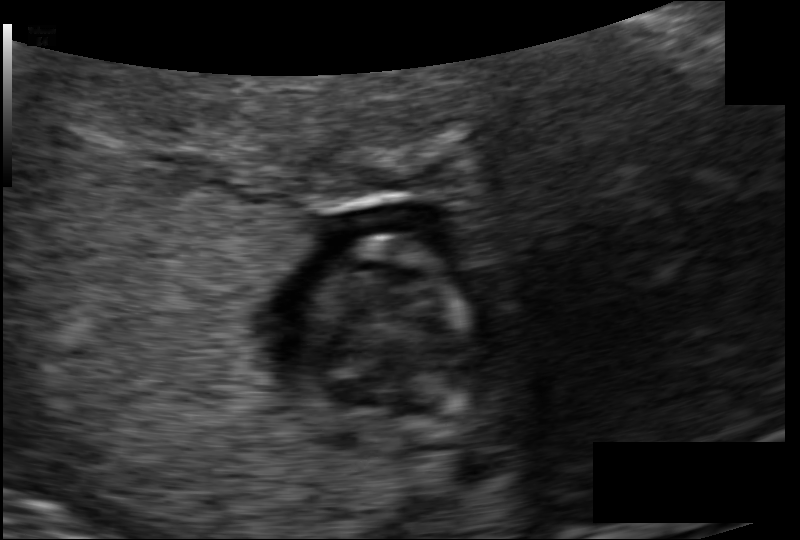
From this fetal ultrasound, estimate the head circumference (image width 78.7 mm).

Head circumference: 62.5 mm.